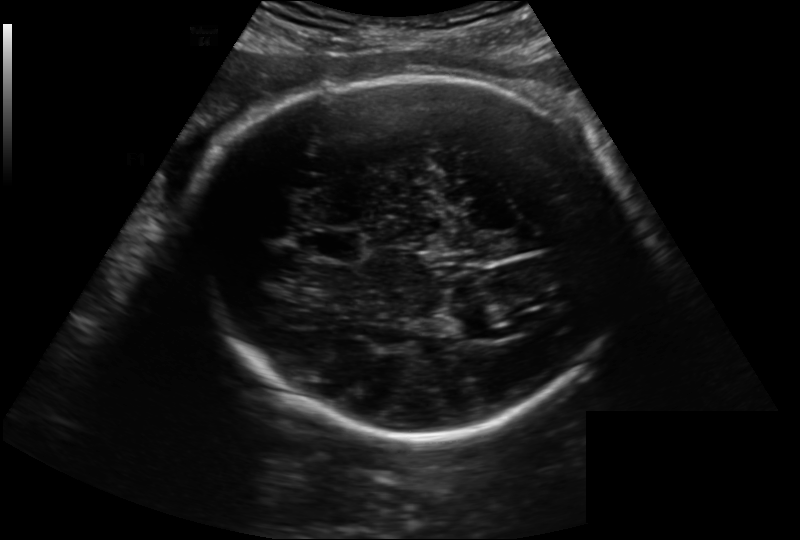
Measure the fetal head circumference shown in this ultrasound image. Image width: 177.3 mm.

Head circumference: 292.2 mm.